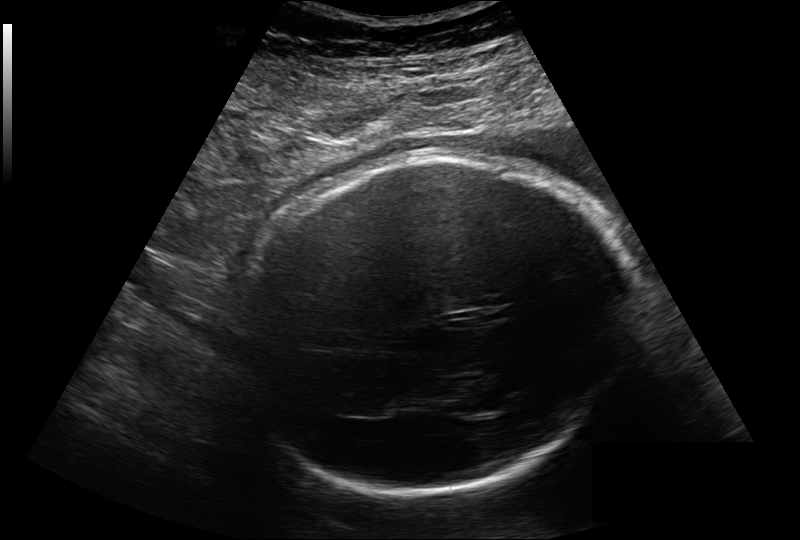
Fetal head ultrasound. Image width: 211.0 mm. Where is the fetal head?

Head bounding box: [236,154,631,493]